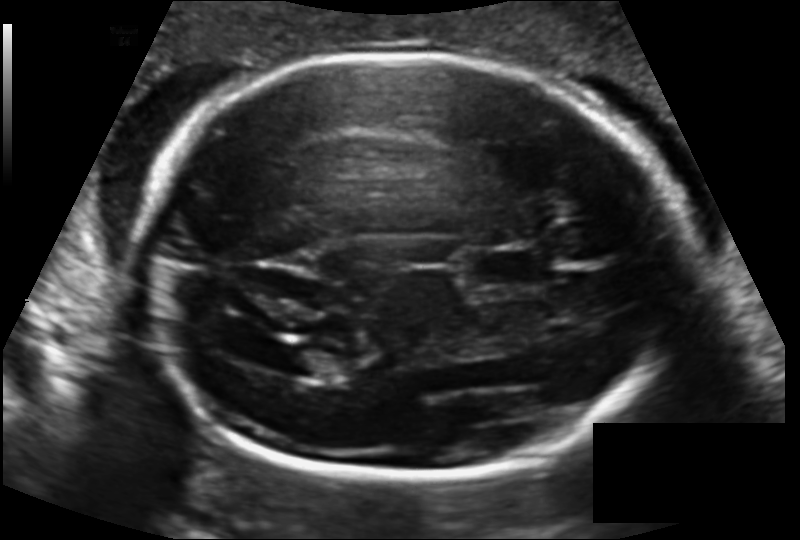
Fetal head ultrasound. Image width: 112.0 mm. Locate the cavum septum pellucidum.

CSP: [467,243,551,294]